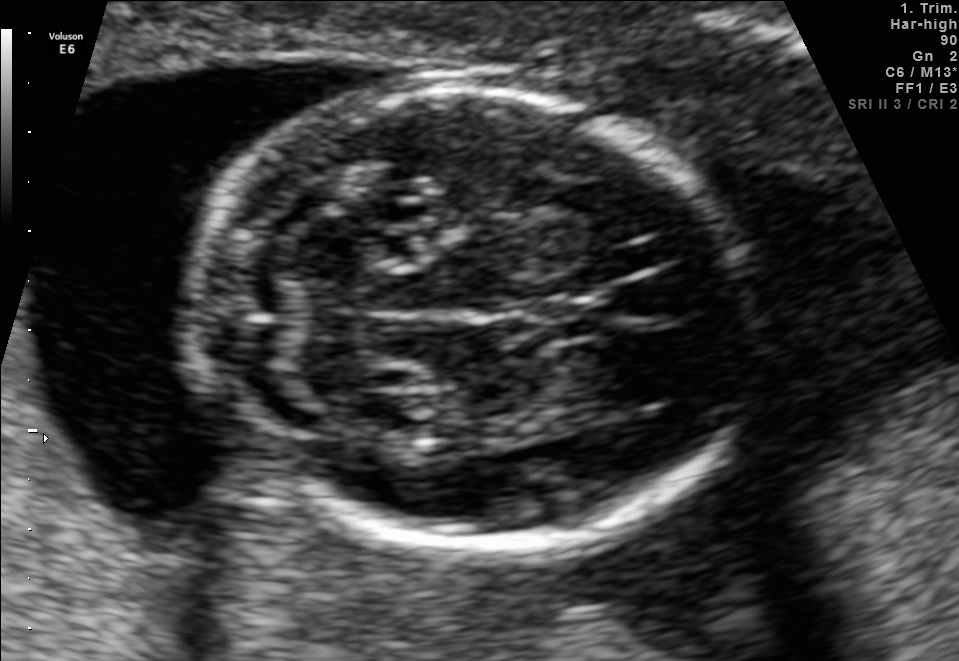
Fetal brain, trans-cerebellum plane. Locate the fetal head and, if visible, the cavum septum pellucidum (CSP) and lateral ventricle (LV). Give bounding boxes as [x1,y1,x2,y2].

Head: [187,90,758,549]